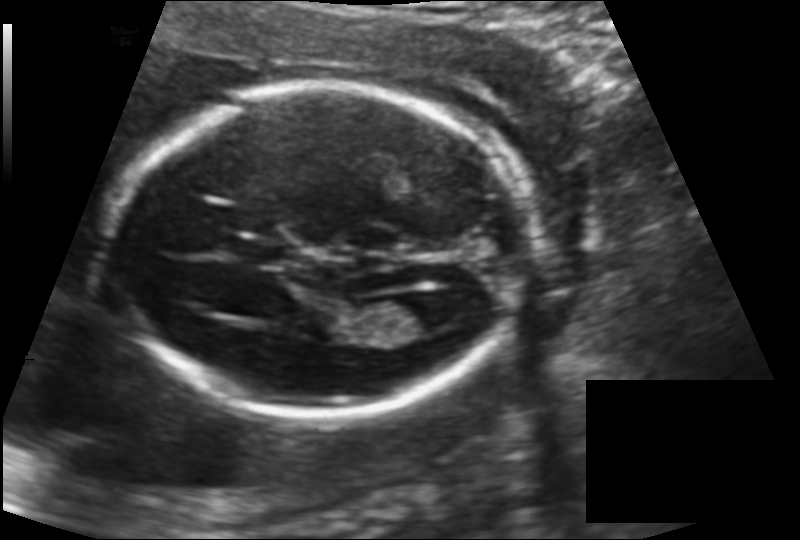
Fetal head ultrasound. Image width: 113.5 mm. Give [x1,y1,x2,y2] bounding boxes for each visible structure among: fetal head, CSP, LV.

Head: [118,85,517,413]
CSP: [230,234,288,269]
Lateral ventricle: [382,288,454,337]